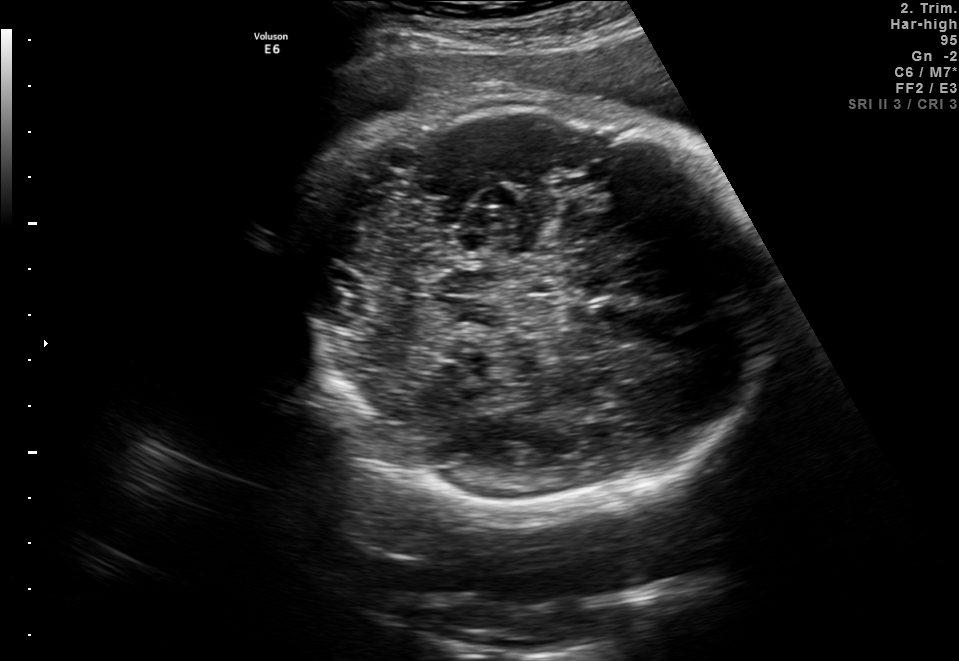
In this fetal brain, trans-thalamic plane, give the bounding box of the fetal head.

[300,100,771,517]